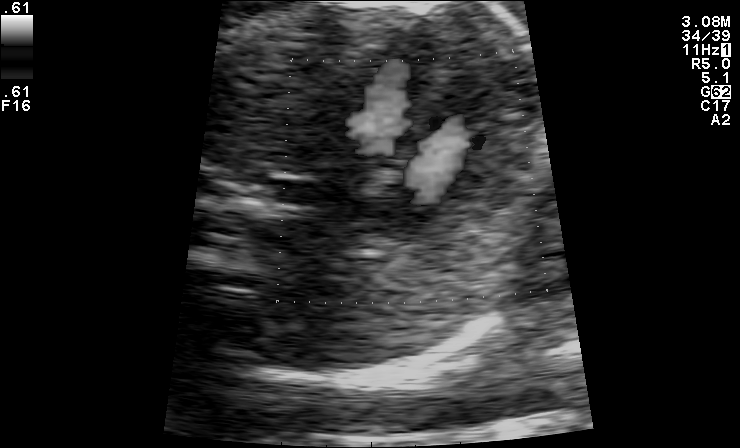
Which standard ultrasound plane is shown: fetal abdomen, fetal brain, fetal femur, fetal thorax, maternal cervix, or other? If it's fetal brain and one of the three standard brain planes (trans-thalamic, trans-cerebellum, trans-ventricular), name which.

Other